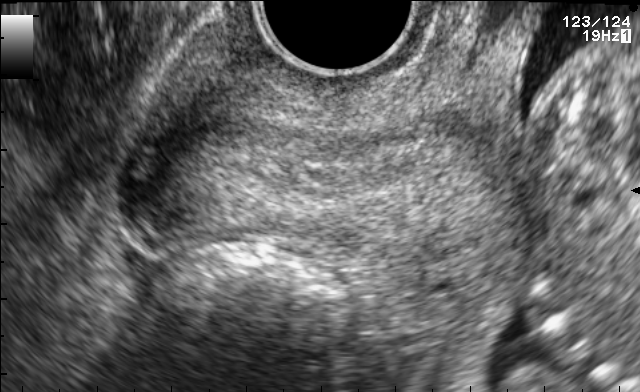
Which standard ultrasound plane is shown: fetal abdomen, fetal brain, fetal femur, fetal thorax, maternal cervix, or other? If it's fetal brain and one of the three standard brain planes (trans-thalamic, trans-cerebellum, trans-ventricular), name which.

Maternal cervix